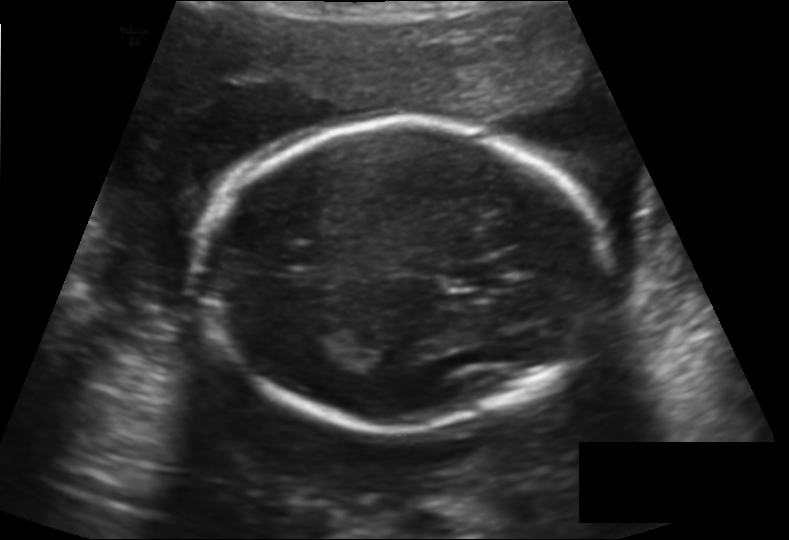
What is the fetal head circumference? Image width is 124.3 mm.

184.8 mm